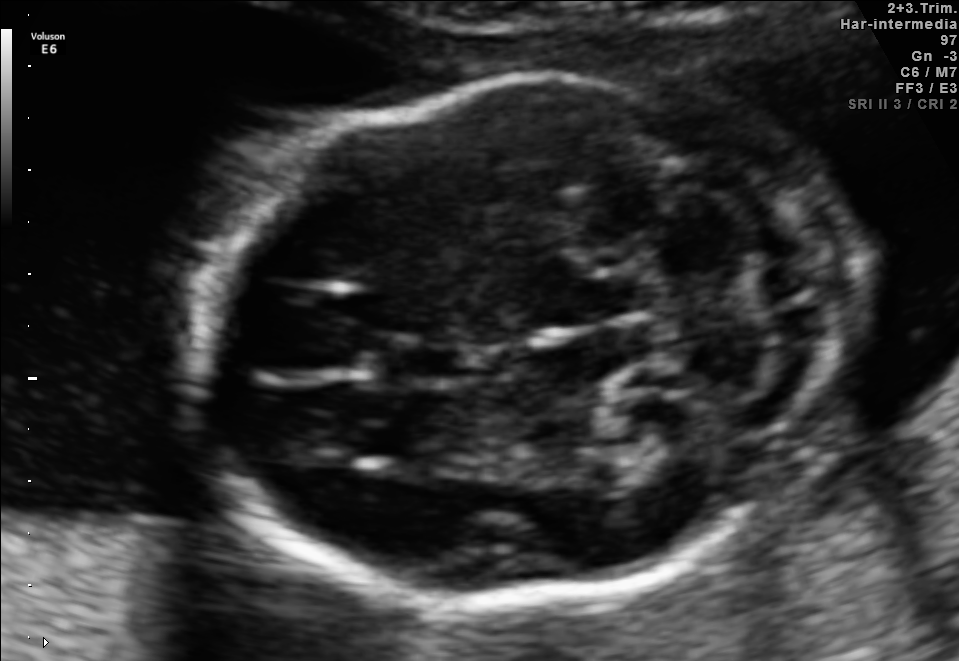
In this fetal brain, trans-cerebellum plane, give the bounding box of the fetal head.

[189,80,846,617]